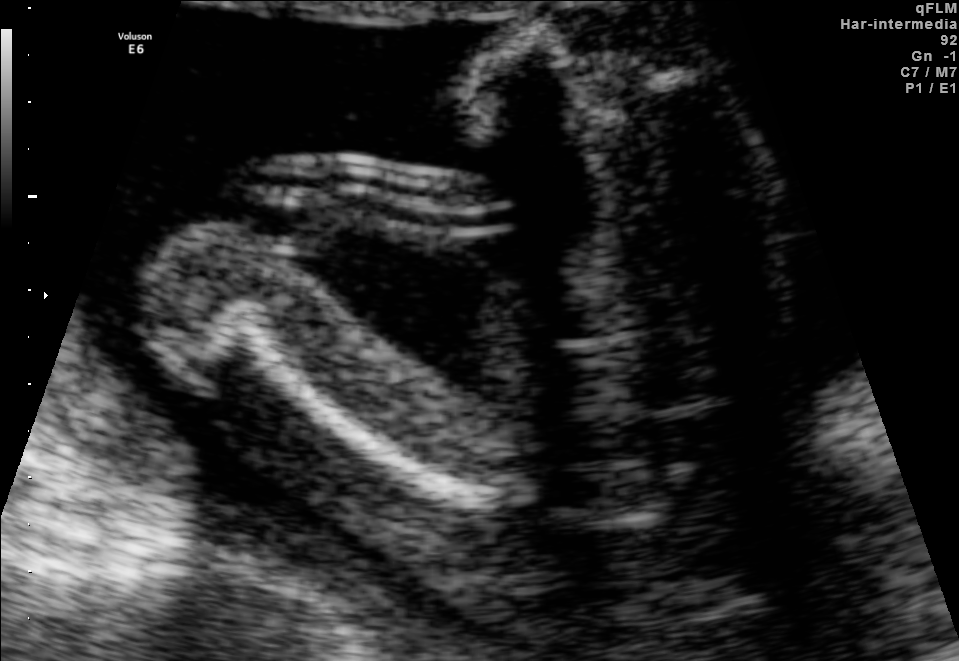
This is a 2D ultrasound frame. Does it show fetal abdomen, fetal brain, fetal femur, fetal thorax, maternal cervix, or other? If it's fetal brain and one of the three standard brain planes (trans-thalamic, trans-cerebellum, trans-ventricular), name which.

Fetal femur